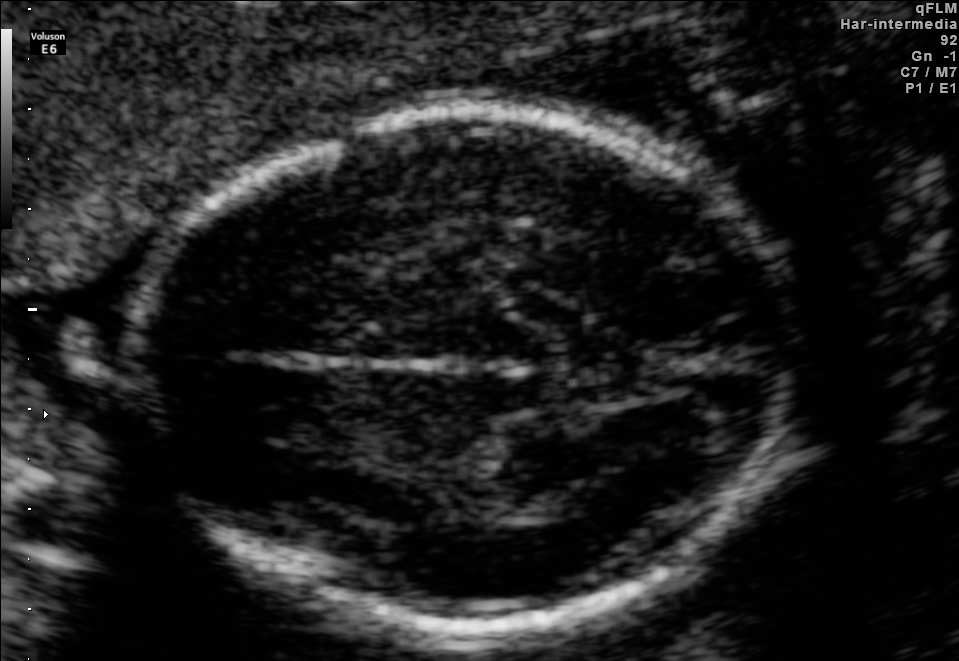
In this fetal brain, trans-thalamic plane, give the bounding box of the fetal head.

[133,113,792,636]